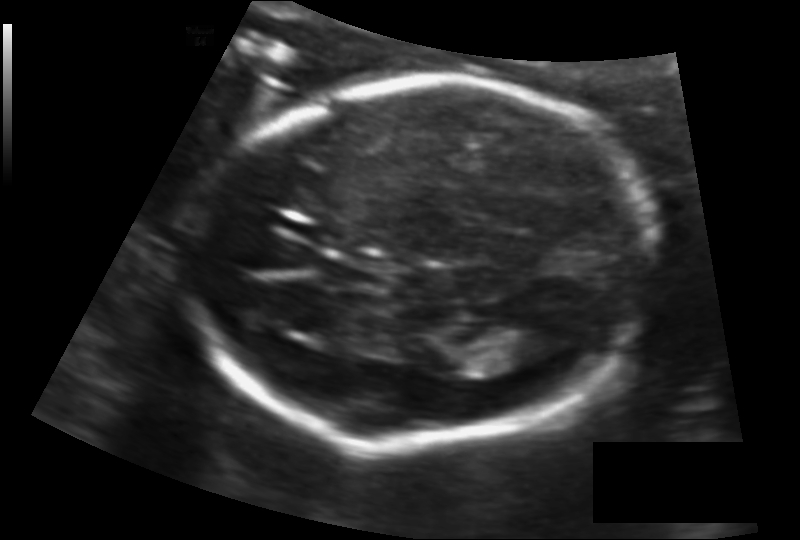
Fetal head ultrasound. Image width: 100.0 mm. Where is the fetal head?

Head bounding box: [188,83,654,446]